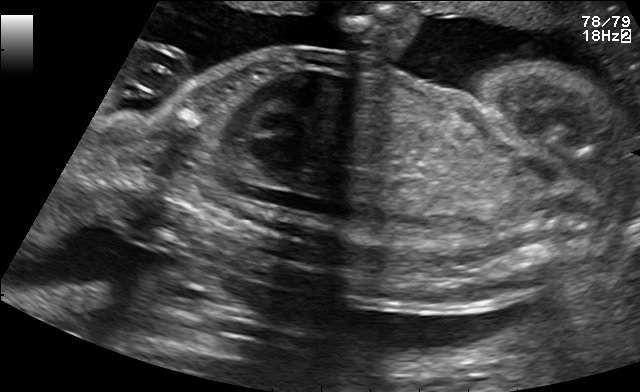
This is a 2D ultrasound frame. Does it show fetal abdomen, fetal brain, fetal femur, fetal thorax, maternal cervix, or other? If it's fetal brain and one of the three standard brain planes (trans-thalamic, trans-cerebellum, trans-ventricular), name which.

Other